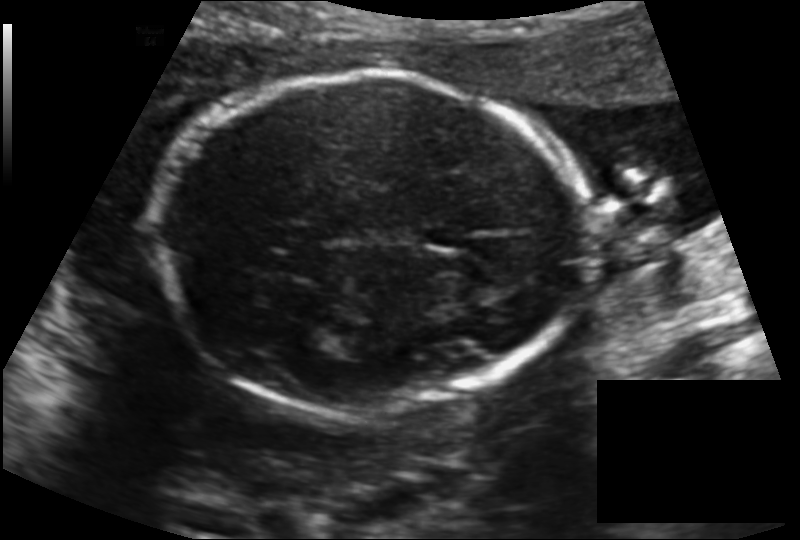
Fetal head ultrasound. Image width: 116.2 mm. Locate the fetal head.

Head: [156,72,592,416]